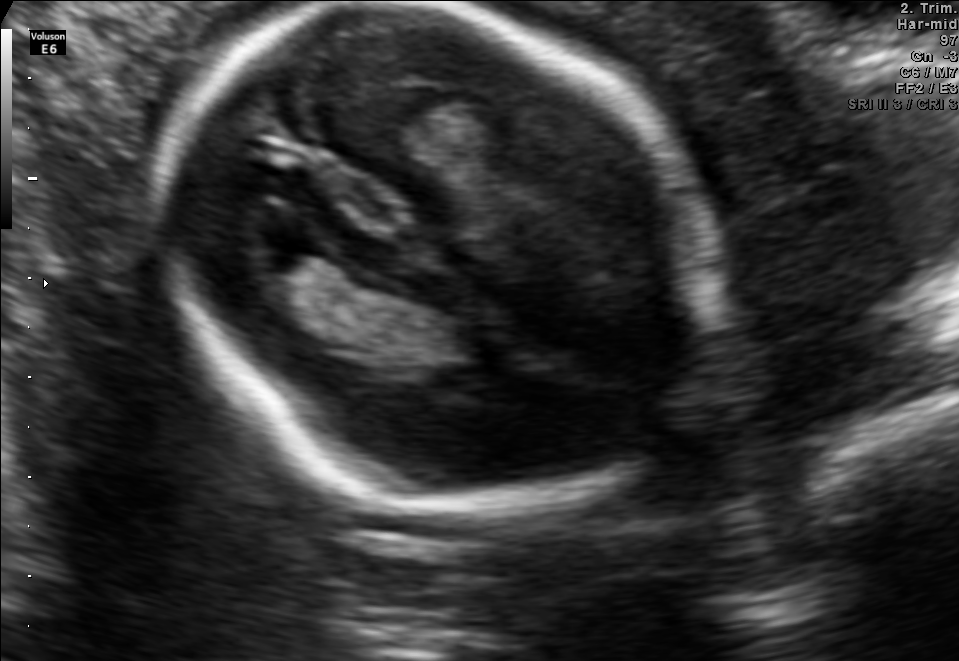
Fetal brain, trans-thalamic plane. Where is the lateral ventricle?

Lateral ventricle bounding box: [219,183,332,297]